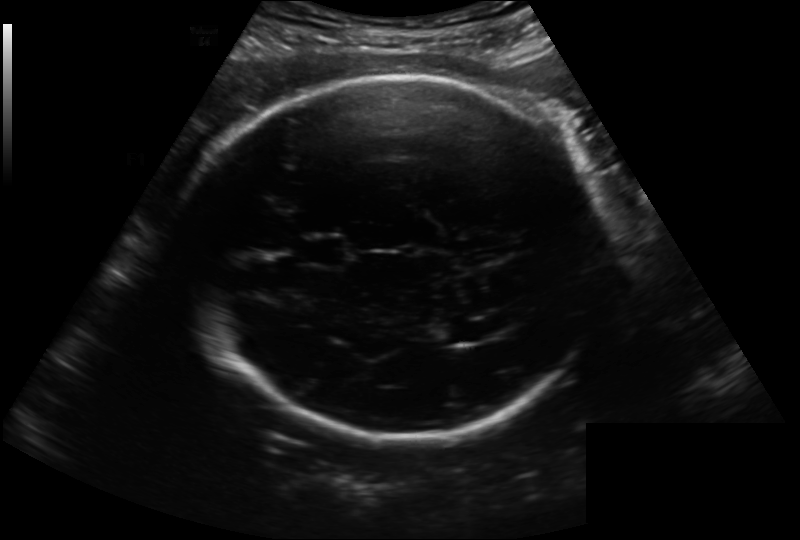
In this fetal head ultrasound, give the bounding box of the lateral ventricle. Image width: 177.3 mm.

[434,321,474,345]